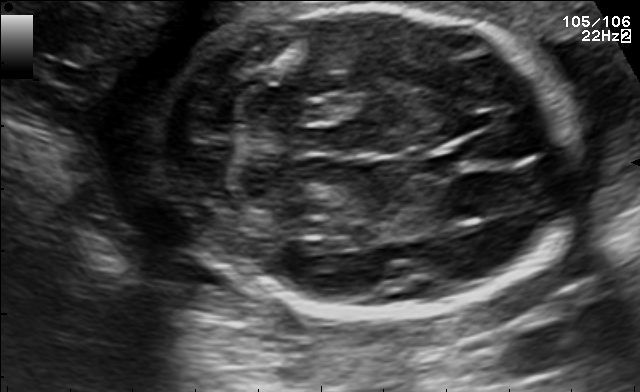
Fetal brain, trans-cerebellum plane. Locate the fetal head and, if visible, the cavum septum pellucidum (CSP) and lateral ventricle (LV). Give bounding boxes as [x1,y1,x2,y2].

Head: [156,5,579,314]
CSP: [415,142,476,184]